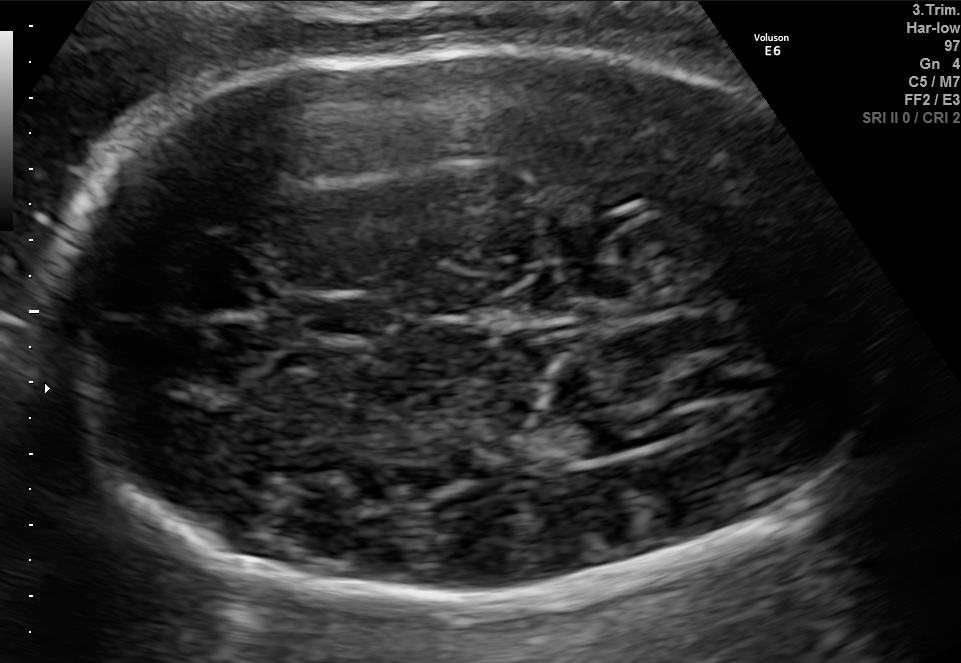
In this fetal brain, trans-thalamic plane, give bounding boxes for the head outline, cavum septum pellucidum (CSP), and lateral ventricle (LV), where visible.

Head: [39,46,870,589]
CSP: [296,299,389,335]
Lateral ventricle: [532,408,649,470]